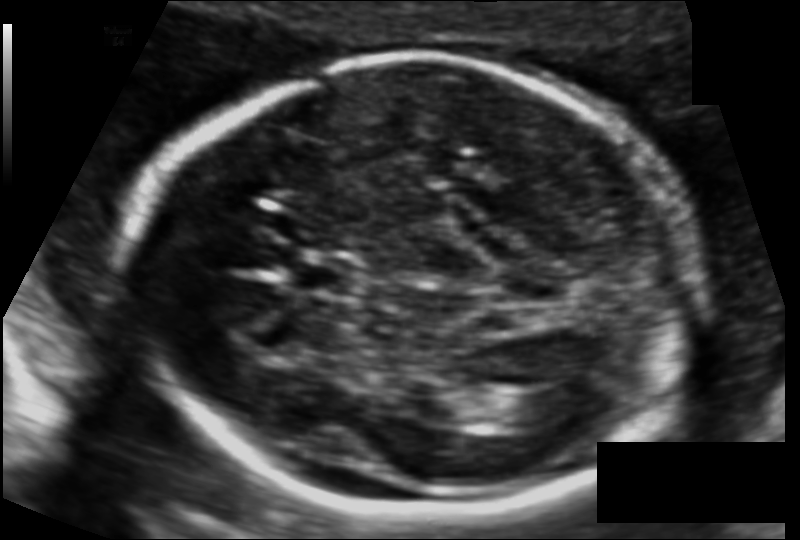
Fetal head ultrasound. Image width: 89.5 mm. Where is the lateral ventricle?

Lateral ventricle bounding box: [523,378,591,425]